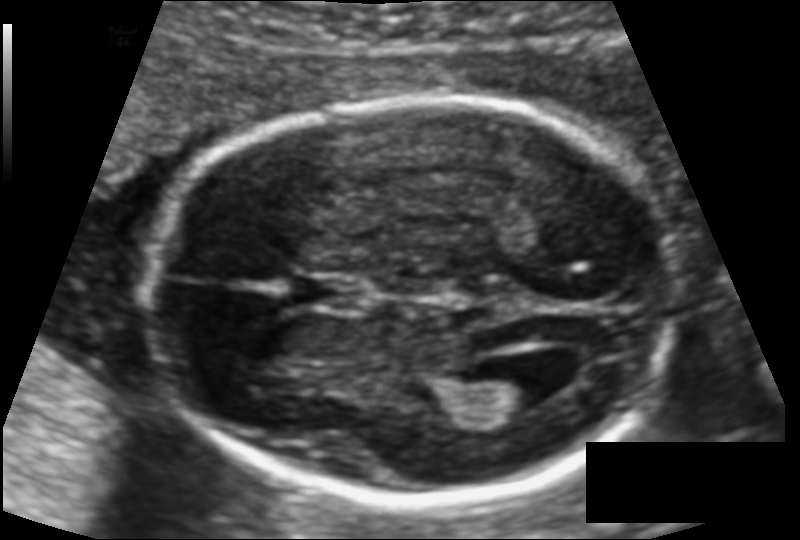
From this fetal ultrasound, estimate the head circumference (image width 90.3 mm).

Head circumference: 172.1 mm.